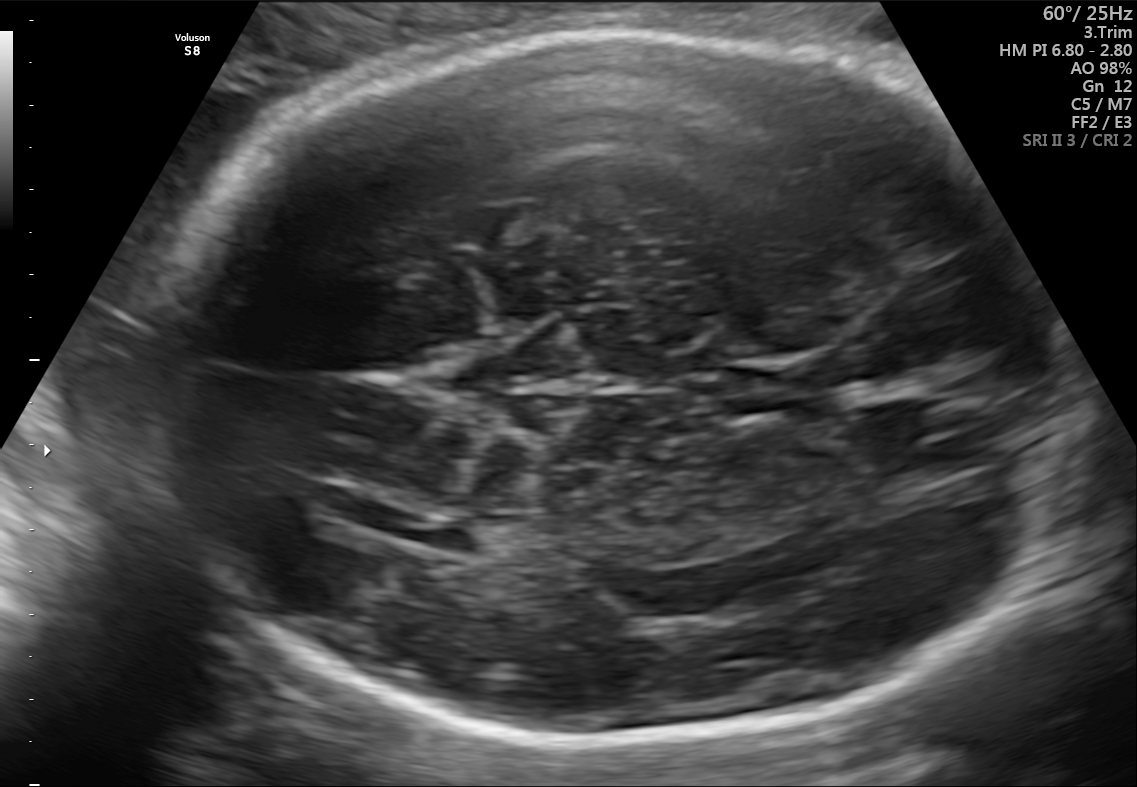
Fetal brain, trans-ventricular plane. Locate the fetal head and, if visible, the cavum septum pellucidum (CSP) and lateral ventricle (LV). Give bounding boxes as [x1,y1,x2,y2].

Head: [139,25,1053,750]
CSP: [731,369,805,416]